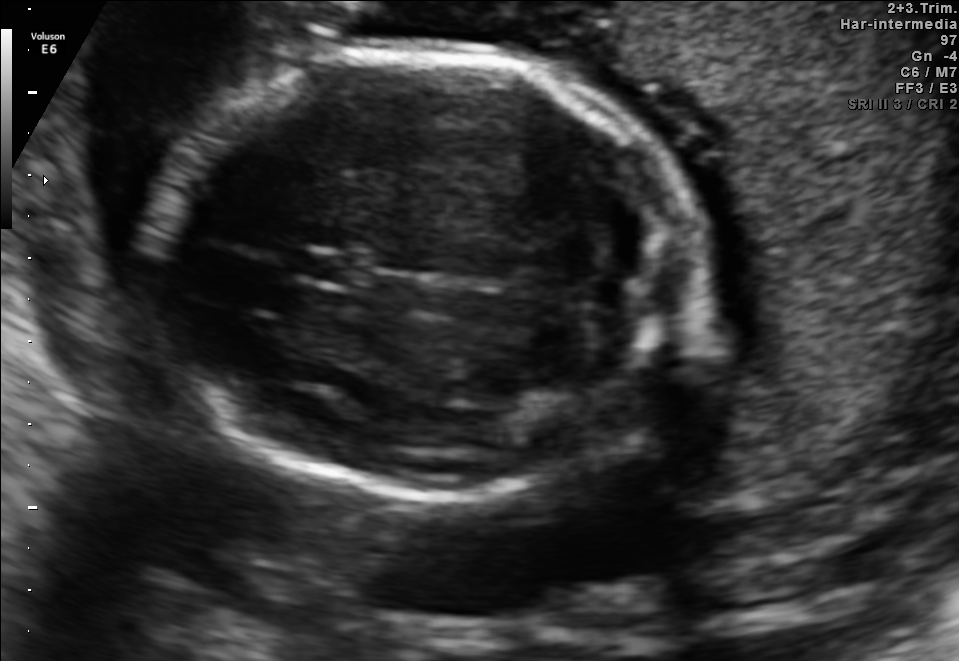
Fetal brain, trans-cerebellum plane. Locate the fetal head and, if visible, the cavum septum pellucidum (CSP) and lateral ventricle (LV). Give bounding boxes as [x1,y1,x2,y2].

Head: [154,49,701,496]
CSP: [288,243,366,291]